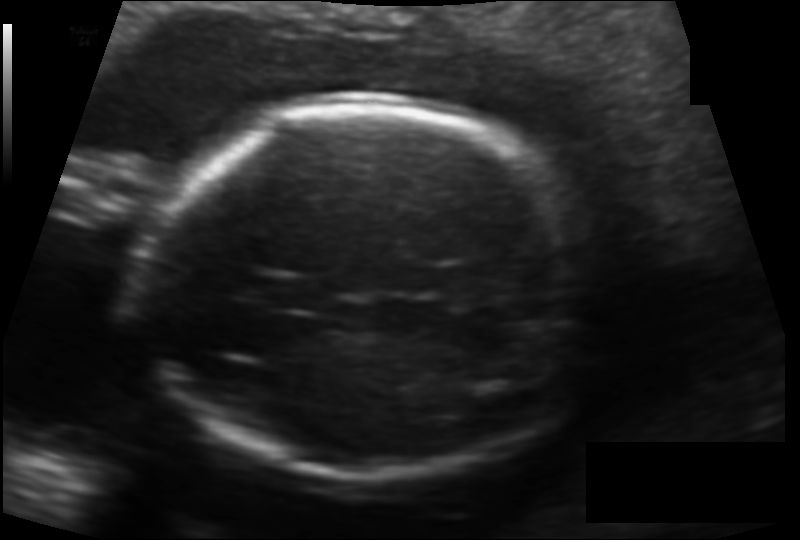
In this fetal head ultrasound, give the bounding box of the fetal head. Image width: 105.8 mm.

[143,101,593,483]